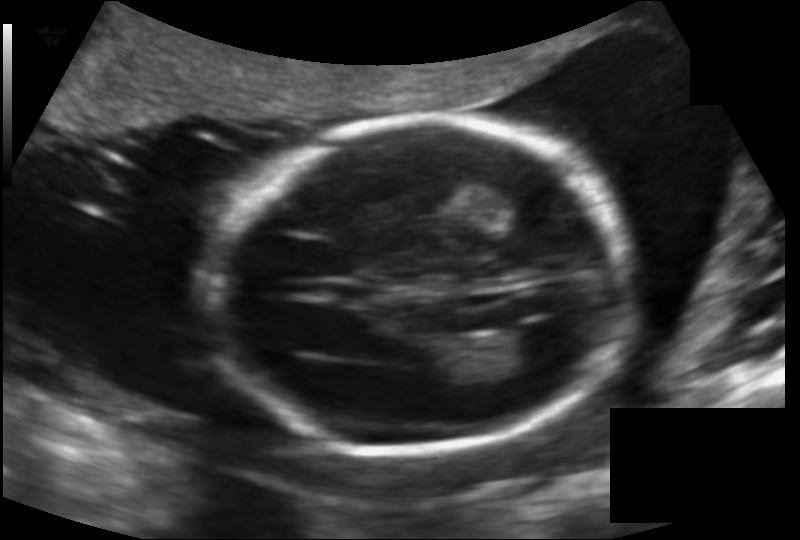
In this fetal head ultrasound, give the bounding box of the lateral ventricle. Image width: 113.7 mm.

[496,318,569,376]